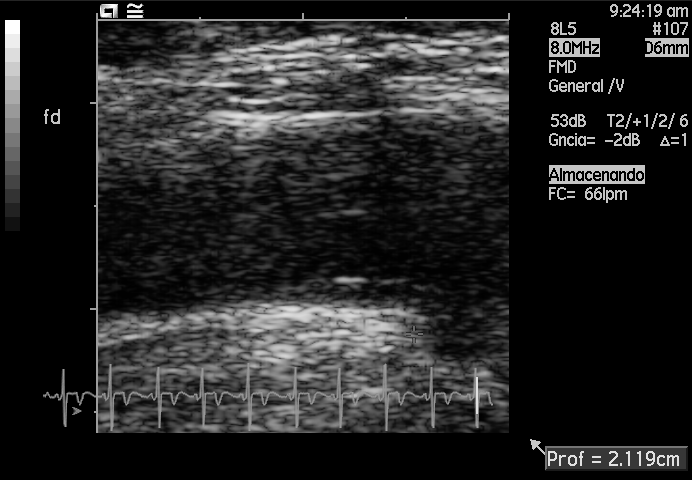
This is a 2D ultrasound frame. Does it show fetal abdomen, fetal brain, fetal femur, fetal thorax, maternal cervix, or other? If it's fetal brain and one of the three standard brain planes (trans-thalamic, trans-cerebellum, trans-ventricular), name which.

Other